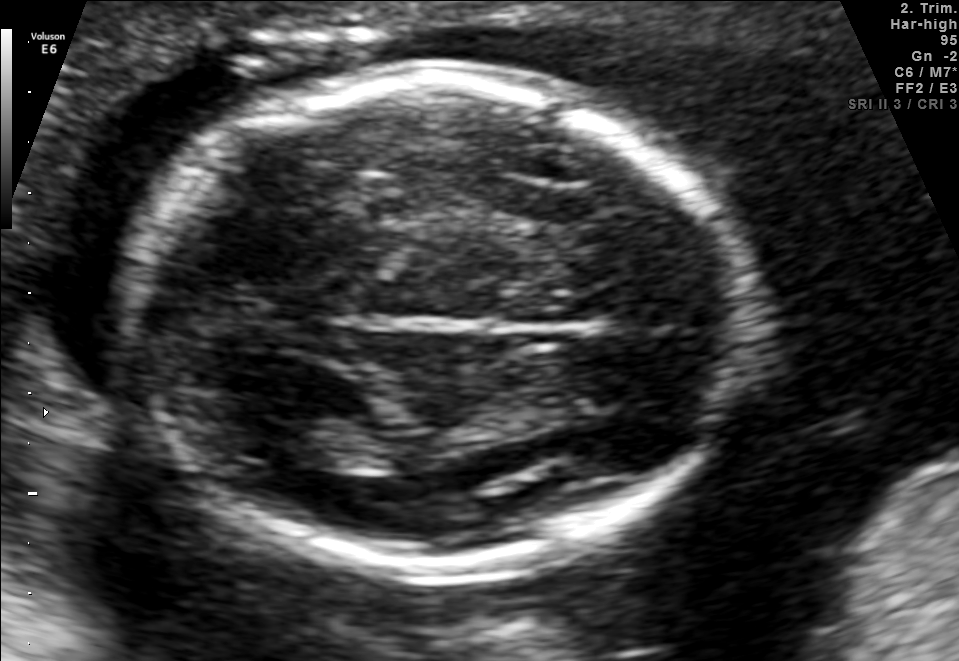
Fetal brain, trans-thalamic plane. Where is the lateral ventricle?

Lateral ventricle bounding box: [245,413,345,473]